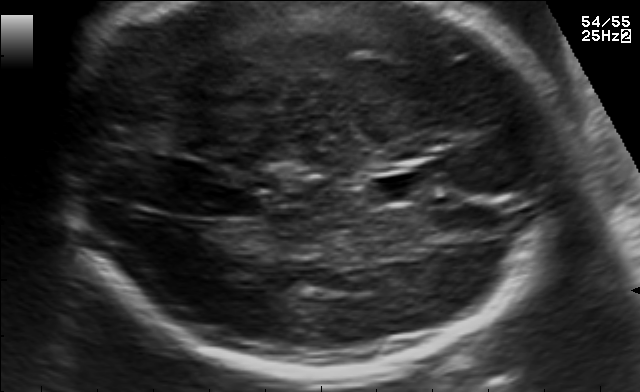
Fetal brain, trans-thalamic plane. Locate the cavum septum pellucidum (CSP) and lateral ventricle (LV), if visible. Give bounding boxes as [x1,y1,x2,y2].

CSP: [371,169,433,206]